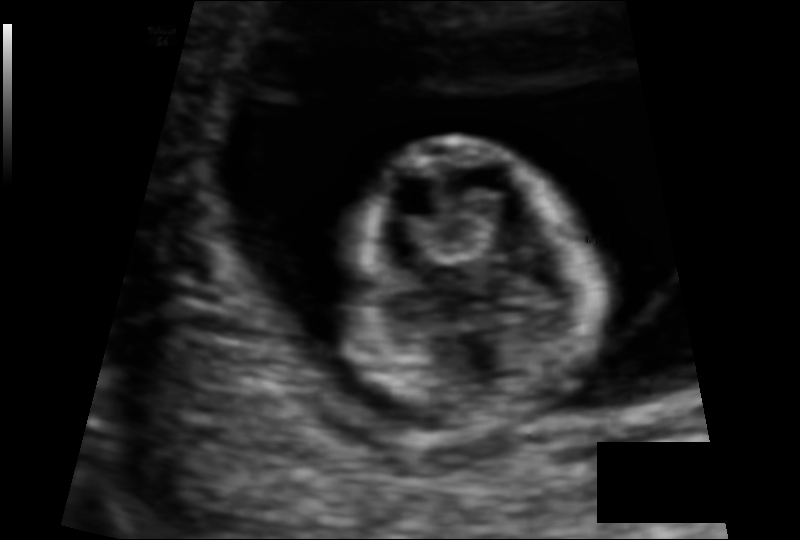
Measure the fetal head circumference shown in this ultrasound image. Image width: 70.2 mm.

Head circumference: 72.1 mm.